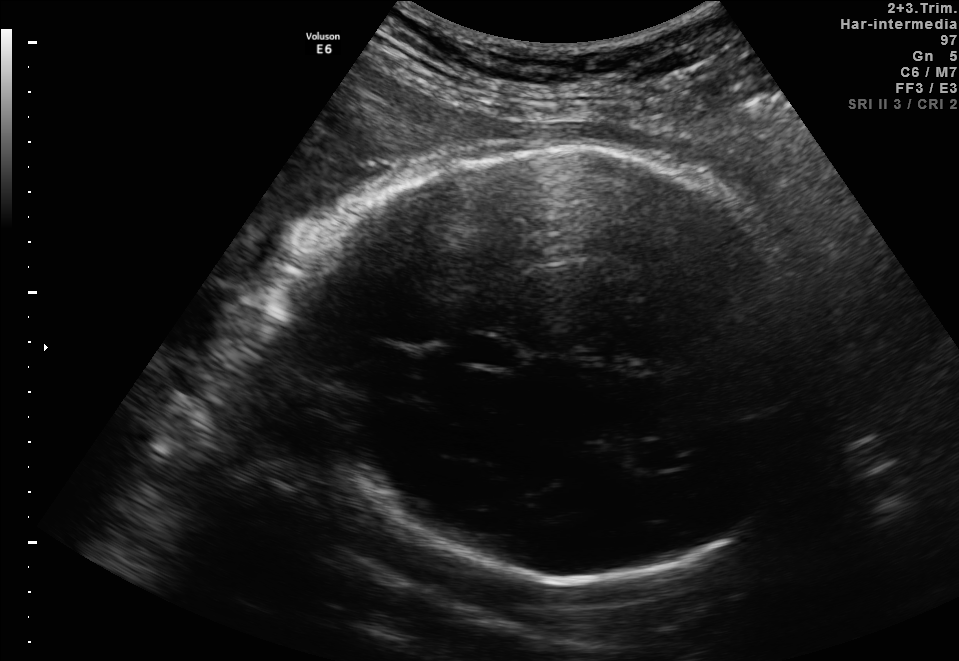
Fetal brain, trans-thalamic plane. Where is the fetal head?

Head bounding box: [276,144,841,581]